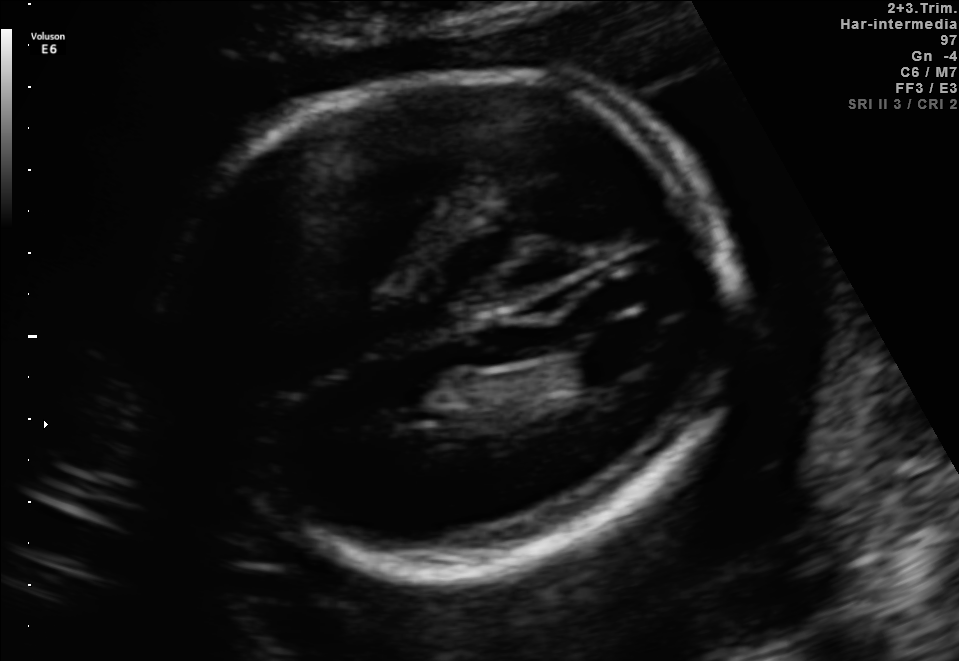
Fetal brain, trans-ventricular plane. Locate the fetal head and, if visible, the cavum septum pellucidum (CSP) and lateral ventricle (LV). Give bounding boxes as [x1,y1,x2,y2].

Head: [159,61,758,582]